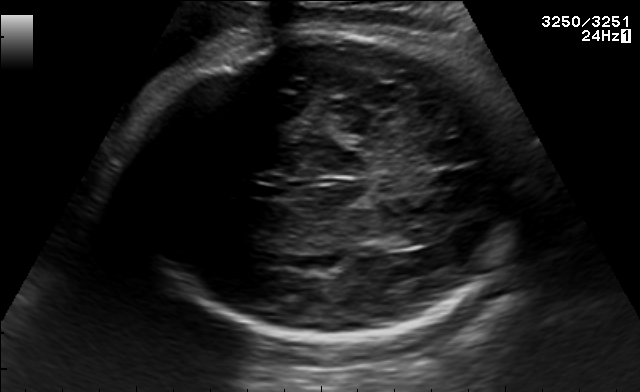
In this fetal brain, trans-thalamic plane, give the bounding box of the fetal head.

[124,33,517,339]